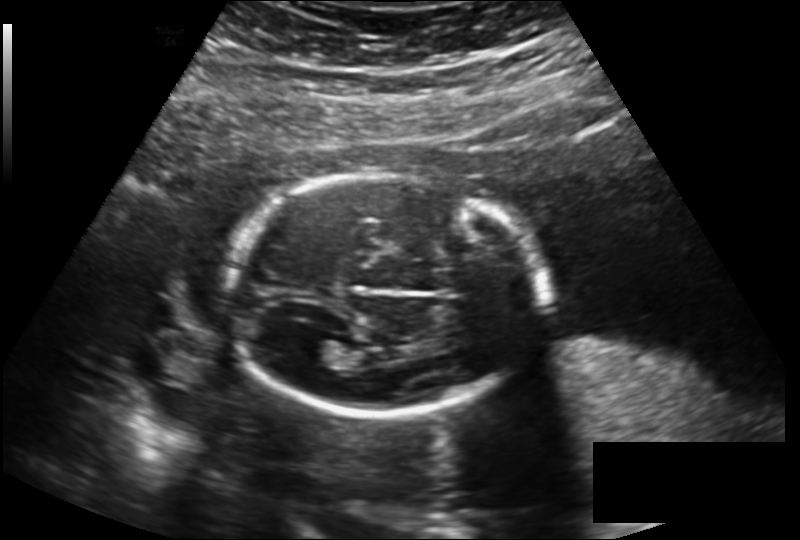
Estimate the fetal head circumference from this 2D ultrasound.

Head circumference: 173.3 mm (image width 150.8 mm).